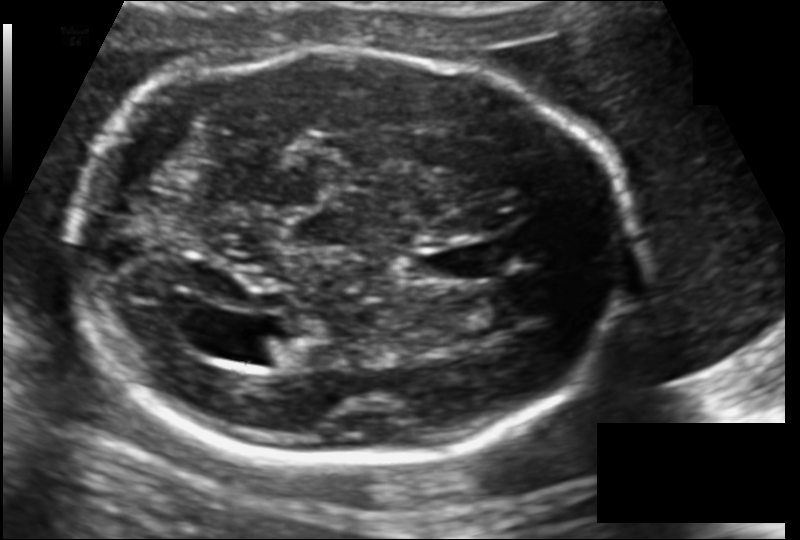
Fetal head ultrasound. Image width: 110.0 mm. Locate the fetal head.

Head: [70,49,636,460]